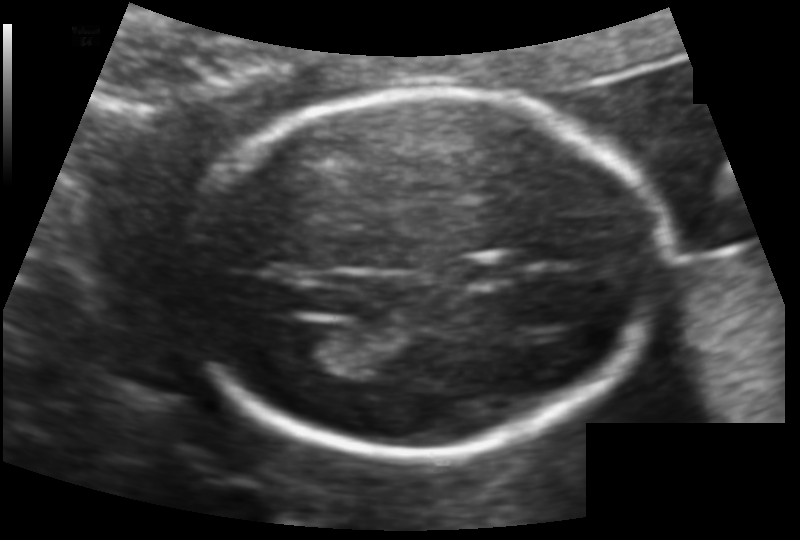
Estimate the fetal head circumference from this 2D ultrasound. Image width: 90.1 mm.

Head circumference: 155.9 mm.